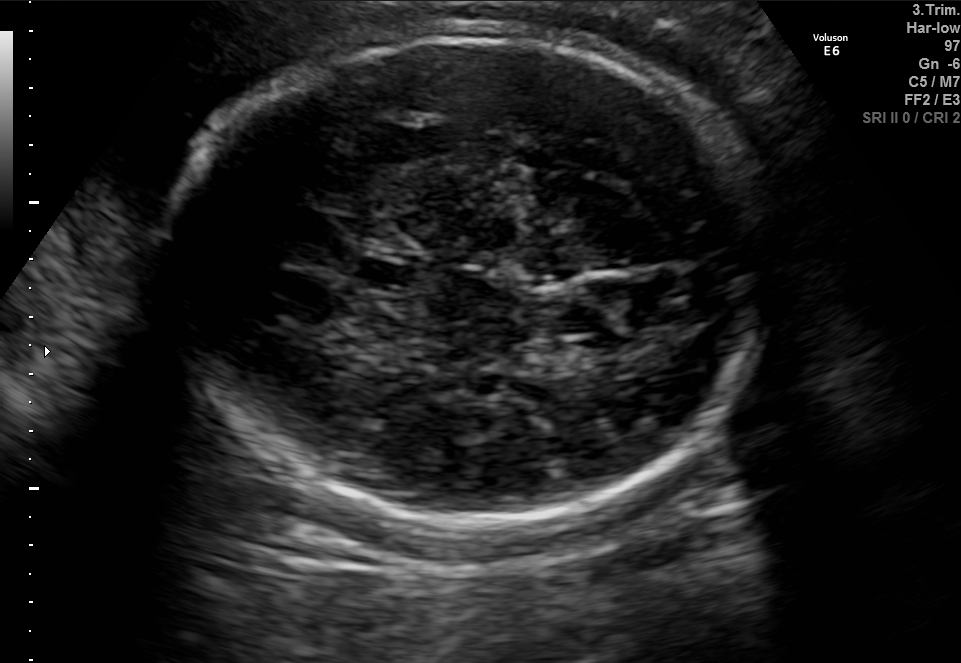
Classify this ultrasound image as one of these — fetal abdomen, fetal brain, fetal femur, fetal thorax, maternal cervix, or other. If it's fetal brain and one of the three standard brain planes (trans-thalamic, trans-cerebellum, trans-ventricular), name which.

Fetal brain (trans-thalamic plane)